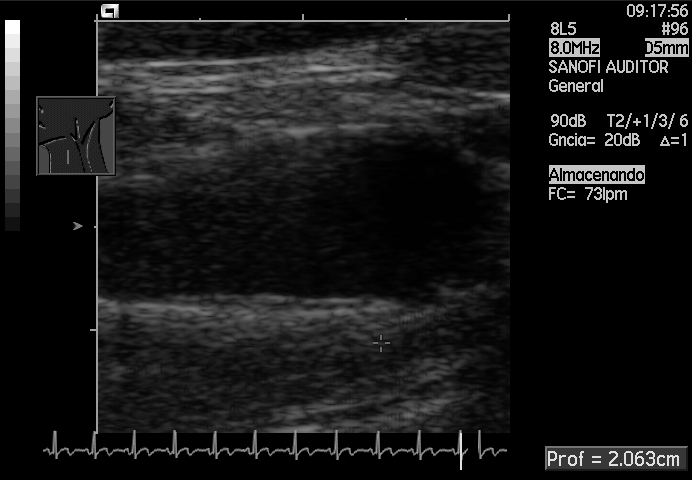
Which standard ultrasound plane is shown: fetal abdomen, fetal brain, fetal femur, fetal thorax, maternal cervix, or other? If it's fetal brain and one of the three standard brain planes (trans-thalamic, trans-cerebellum, trans-ventricular), name which.

Other